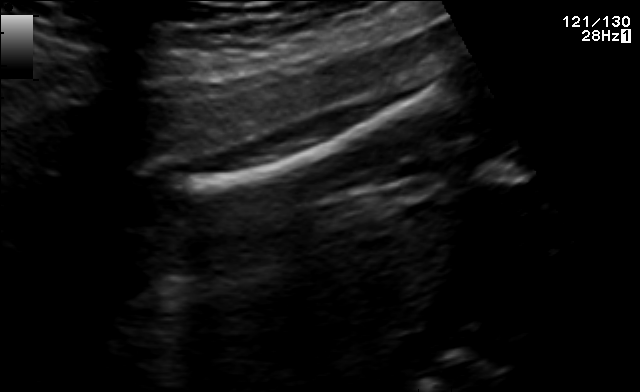
Which standard ultrasound plane is shown: fetal abdomen, fetal brain, fetal femur, fetal thorax, maternal cervix, or other? If it's fetal brain and one of the three standard brain planes (trans-thalamic, trans-cerebellum, trans-ventricular), name which.

Fetal femur